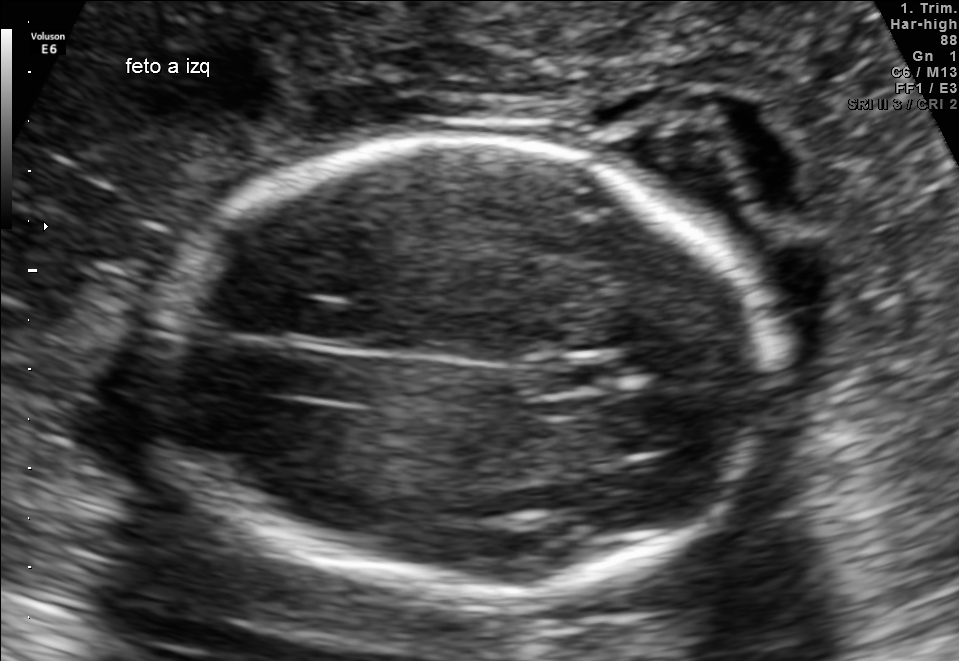
In this fetal brain, trans-thalamic plane, give the bounding box of the cavum septum pellucidum.

[540,355,616,394]